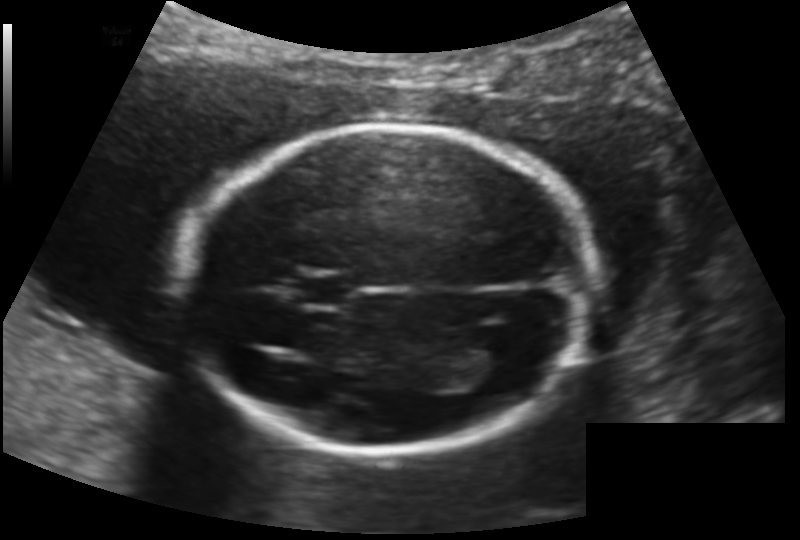
Fetal head ultrasound. Image width: 116.3 mm. Locate the lateral ventricle.

Lateral ventricle: [456,348,518,388]